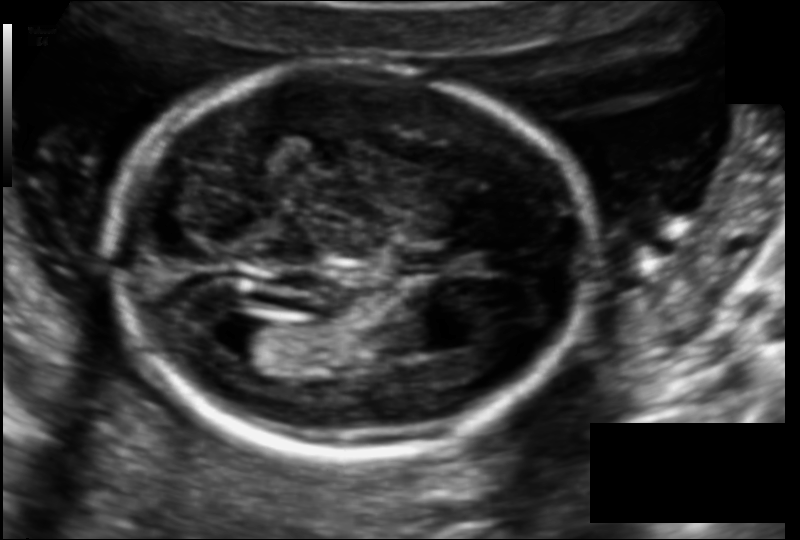
In this fetal head ultrasound, give bounding boxes for the head outline, cavum septum pellucidum (CSP), and lateral ventricle (LV), where visible. Image width: 91.5 mm.

Head: [111,63,594,454]
CSP: [401,253,458,274]
Lateral ventricle: [205,307,283,366]